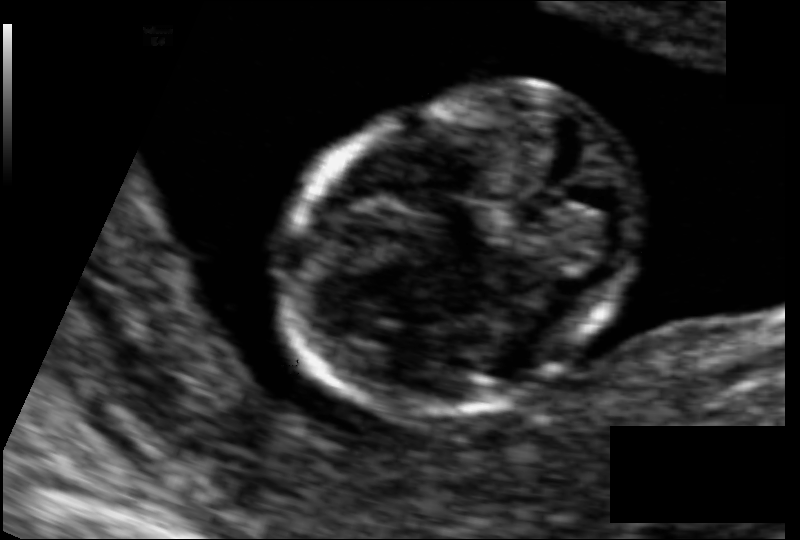
Fetal head ultrasound. Image width: 52.4 mm. Locate the fetal head and, if visible, the cavum septum pellucidum (CSP) and lateral ventricle (LV). Give bounding boxes as [x1,y1,x2,y2].

Head: [286,91,644,415]